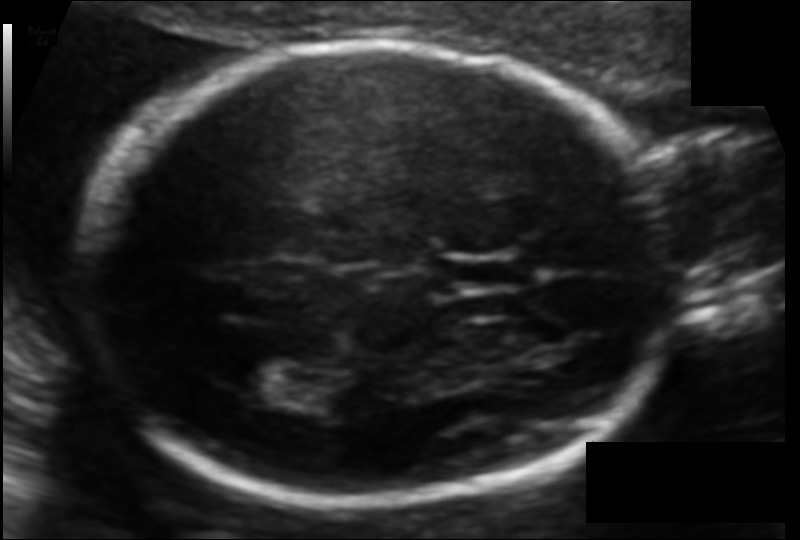
What is the fetal head circumference? Image width is 83.2 mm.

177.4 mm